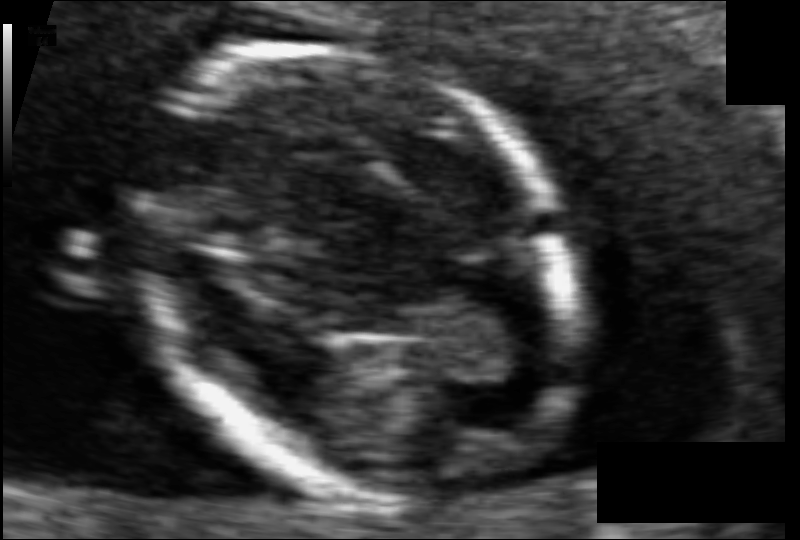
In this fetal head ultrasound, give the bounding box of the fetal head. Image width: 48.9 mm.

[137,47,568,498]